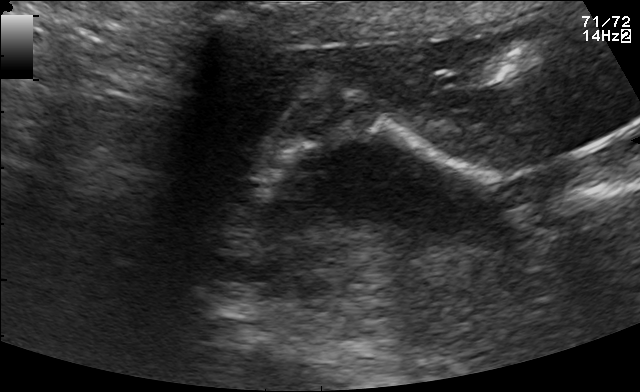
Which standard ultrasound plane is shown: fetal abdomen, fetal brain, fetal femur, fetal thorax, maternal cervix, or other? If it's fetal brain and one of the three standard brain planes (trans-thalamic, trans-cerebellum, trans-ventricular), name which.

Other